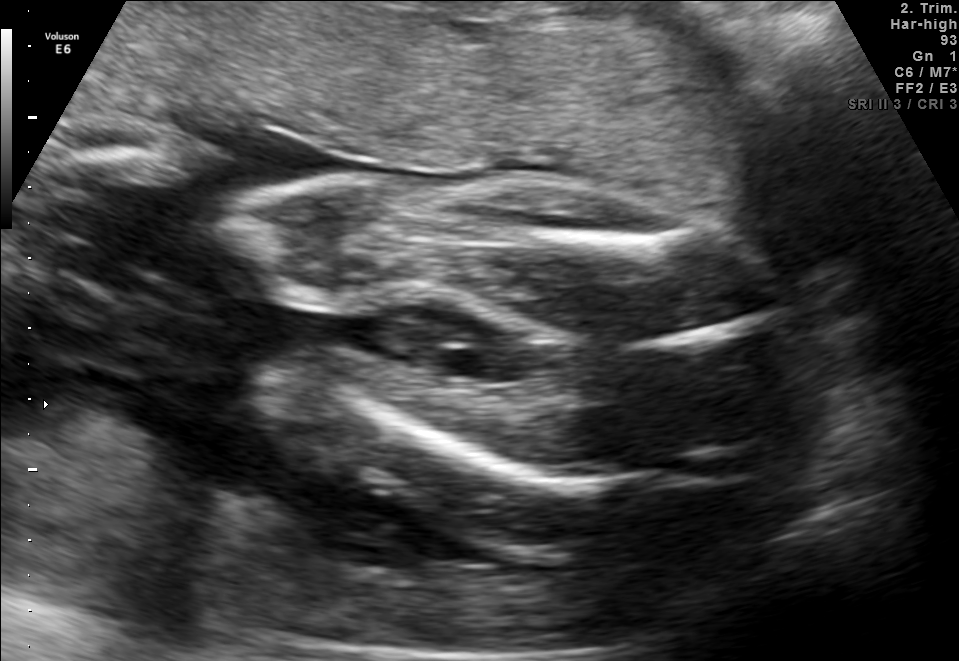
Classify this ultrasound image as one of these — fetal abdomen, fetal brain, fetal femur, fetal thorax, maternal cervix, or other. If it's fetal brain and one of the three standard brain planes (trans-thalamic, trans-cerebellum, trans-ventricular), name which.

Fetal femur